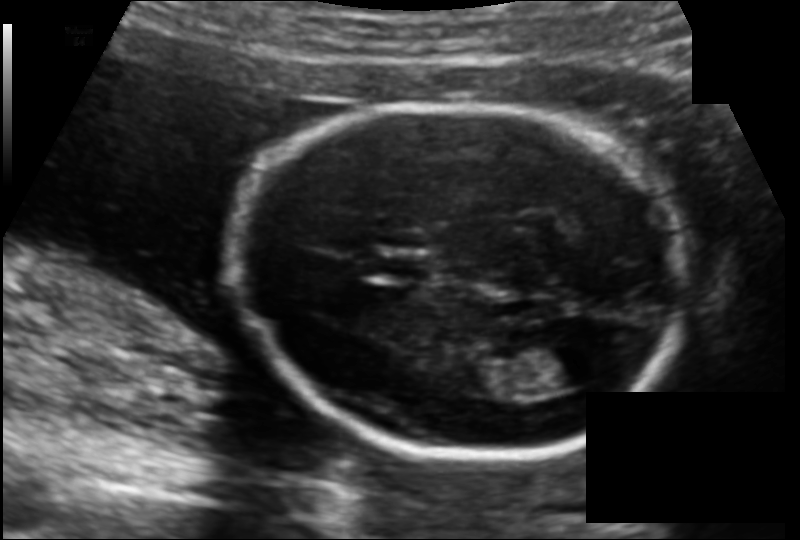
Estimate the fetal head circumference from this 2D ultrasound. Image width: 100.4 mm.

Head circumference: 165.0 mm.